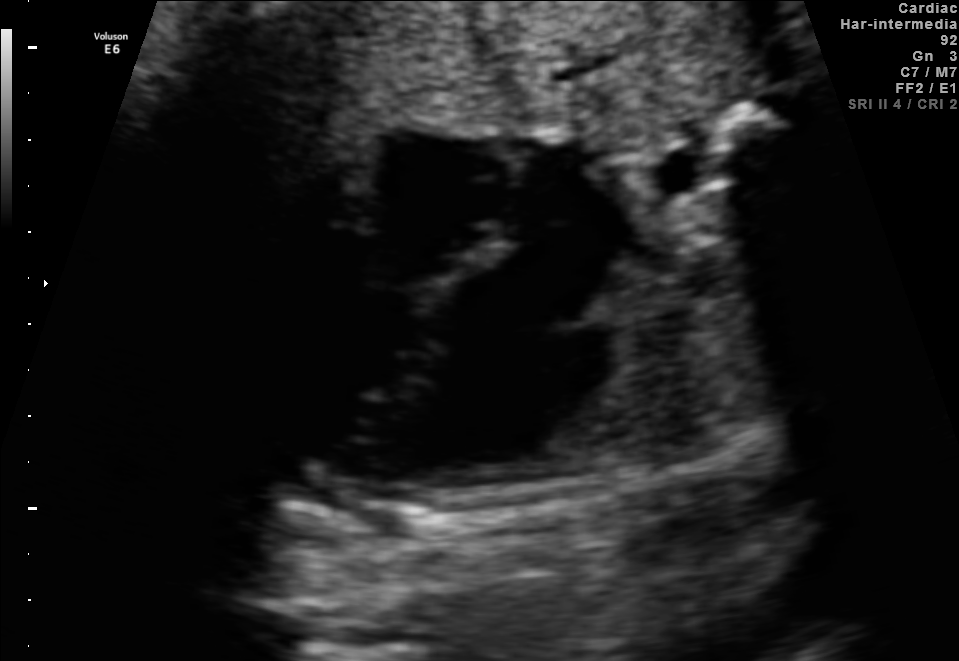
Which standard ultrasound plane is shown: fetal abdomen, fetal brain, fetal femur, fetal thorax, maternal cervix, or other? If it's fetal brain and one of the three standard brain planes (trans-thalamic, trans-cerebellum, trans-ventricular), name which.

Fetal thorax